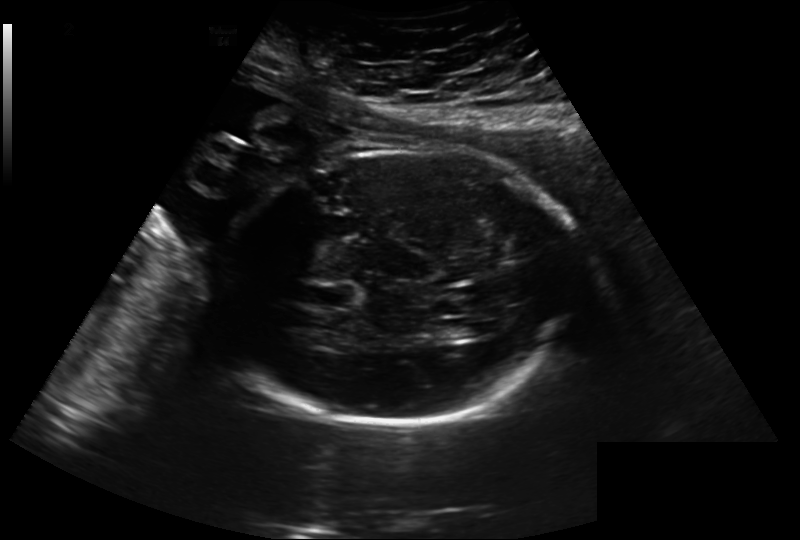
Fetal head ultrasound. Image width: 208.3 mm. Where is the cavum septum pellucidum?

CSP bounding box: [309,284,356,310]